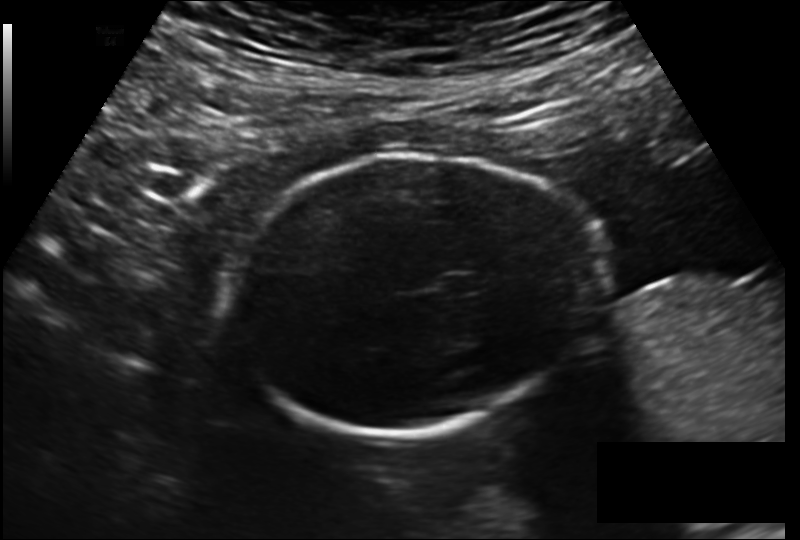
In this fetal head ultrasound, give the bounding box of the fetal head. Image width: 142.1 mm.

[237,151,596,438]